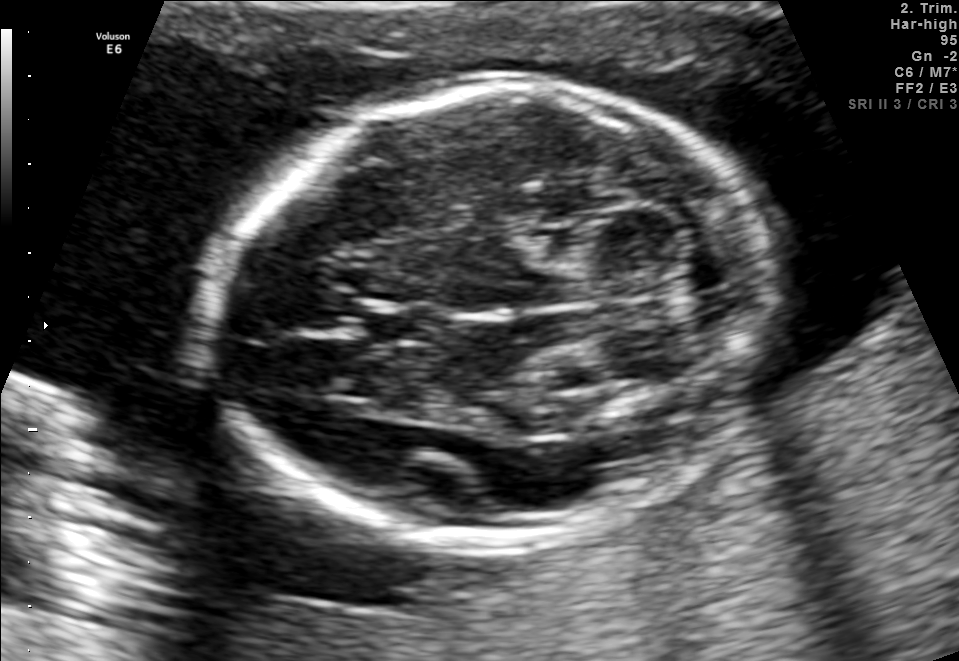
In this fetal brain, trans-cerebellum plane, give the bounding box of the cavum septum pellucidum.

[356,303,437,345]